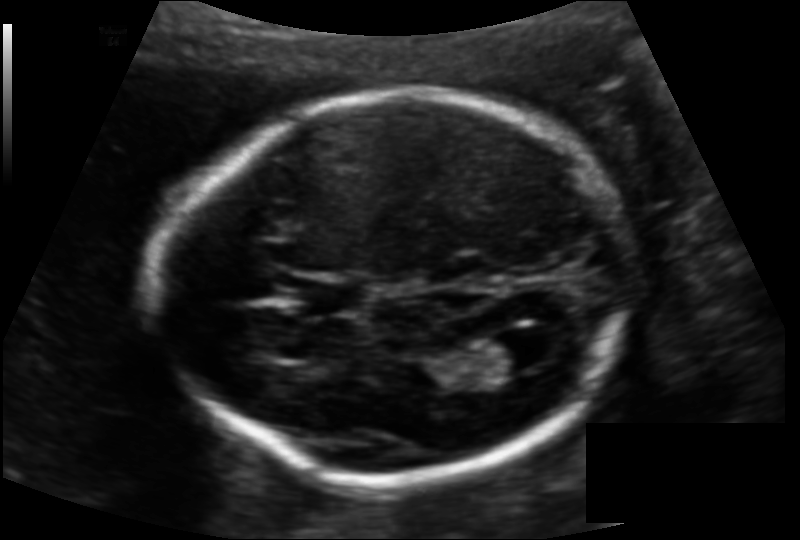
In this fetal head ultrasound, give bounding boxes for the head outline, cavum septum pellucidum (CSP), and lateral ventricle (LV), where visible. Image width: 102.7 mm.

Head: [163,95,631,480]
CSP: [303,278,367,314]
Lateral ventricle: [471,327,546,383]